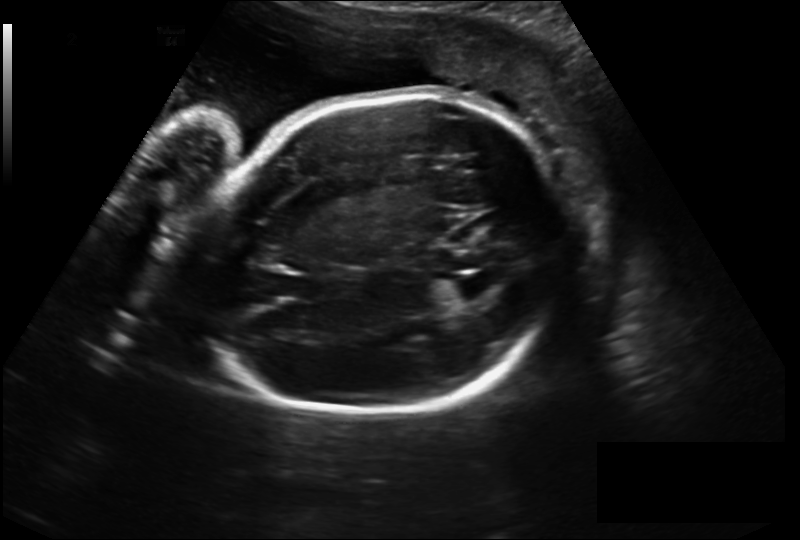
Fetal head ultrasound. Image width: 184.2 mm. Give [x1,y1,x2,y2] bounding boxes for each visible structure among: fetal head, CSP, LV.

Head: [194,97,566,417]
Lateral ventricle: [449,267,501,306]